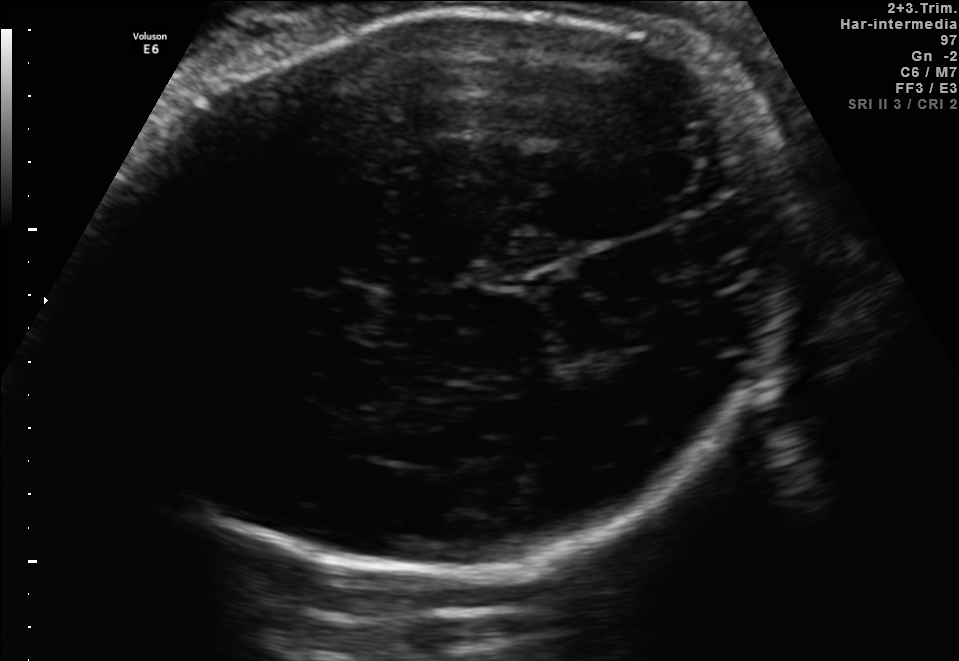
Fetal brain, trans-thalamic plane. Locate the fetal head.

Head: [98,6,797,571]